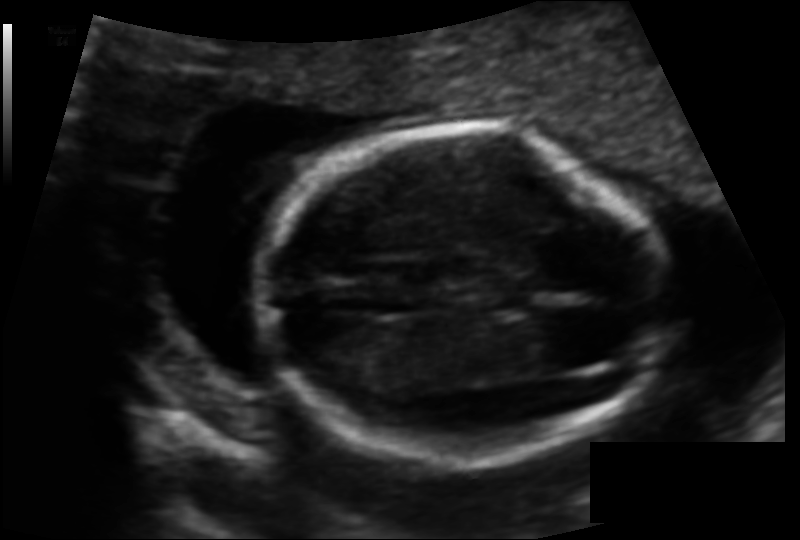
Estimate the fetal head circumference from this 2D ultrasound.

Head circumference: 123.5 mm (image width 81.7 mm).